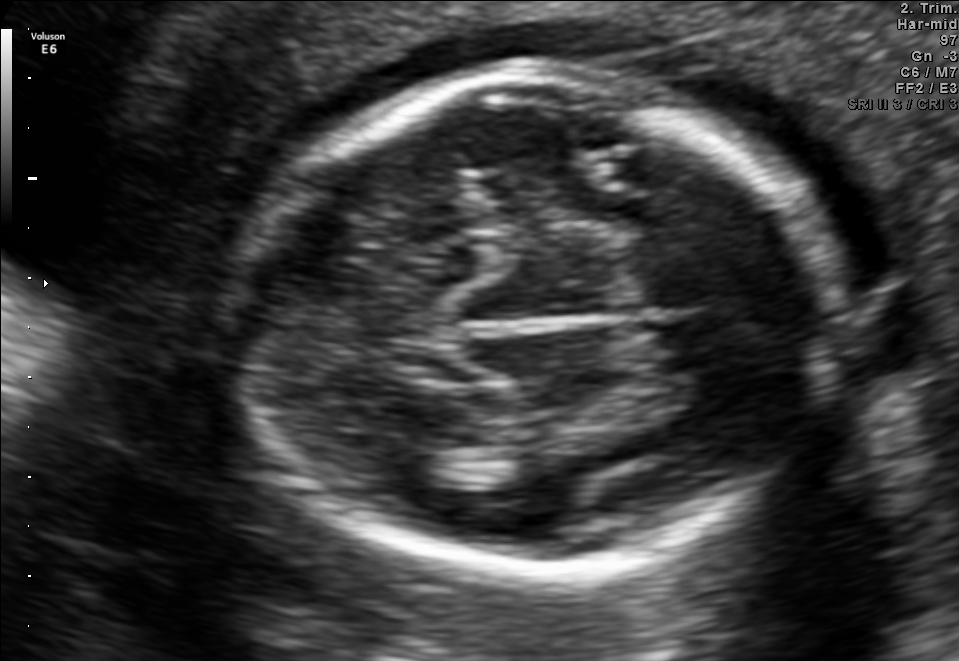
Classify this ultrasound image as one of these — fetal abdomen, fetal brain, fetal femur, fetal thorax, maternal cervix, or other. If it's fetal brain and one of the three standard brain planes (trans-thalamic, trans-cerebellum, trans-ventricular), name which.

Fetal brain (trans-thalamic plane)